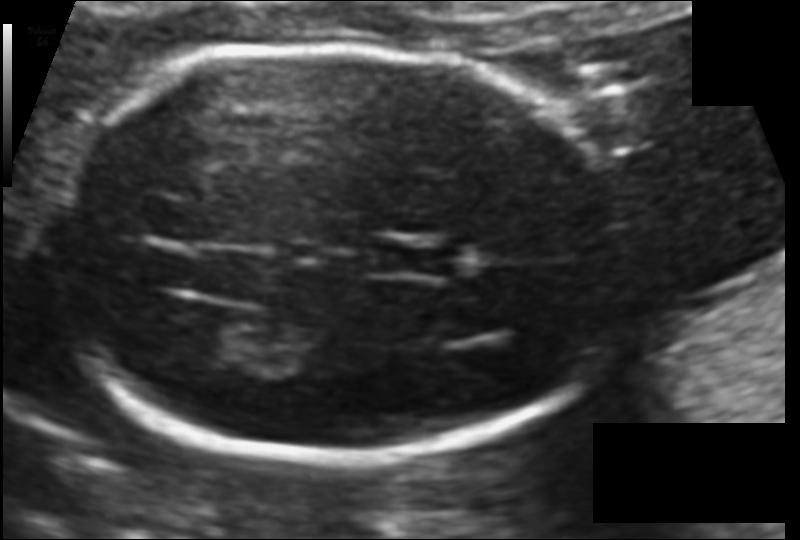
Fetal head ultrasound. Image width: 78.8 mm. Where is the fetal head?

Head bounding box: [52,43,625,459]